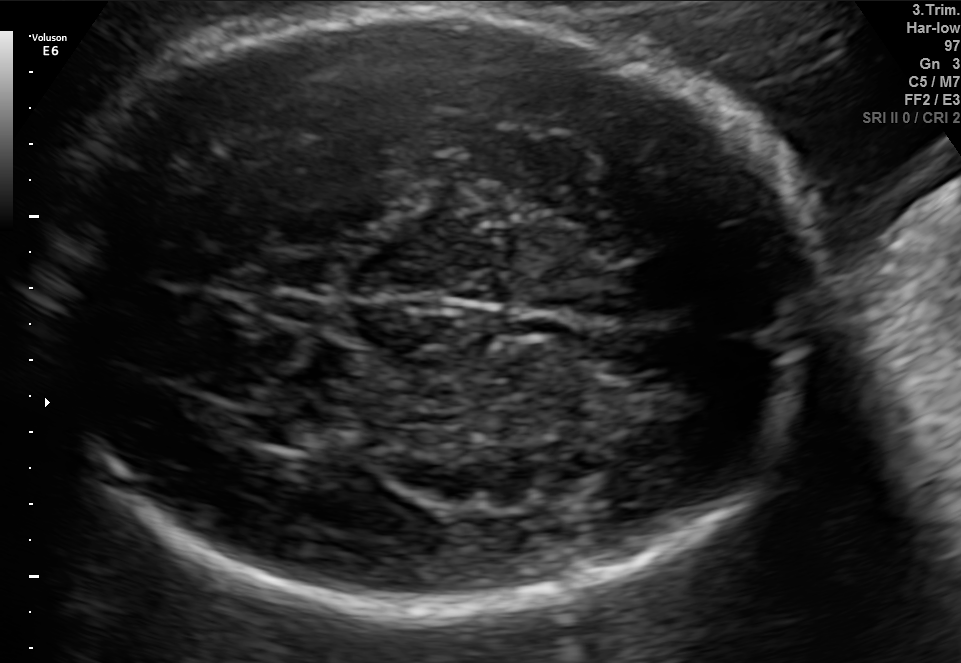
In this fetal brain, trans-thalamic plane, give bounding boxes for the head outline, cavum septum pellucidum (CSP), and lateral ventricle (LV), where visible.

Head: [44,13,817,616]